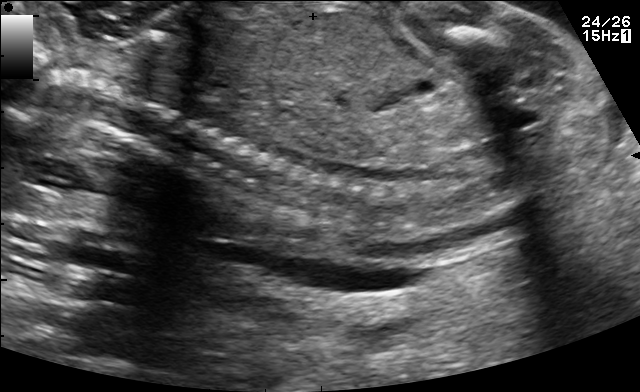
Identify the standard plane in this ultrasound image: fetal abdomen, fetal brain, fetal femur, fetal thorax, maternal cervix, or other. If it's fetal brain and one of the three standard brain planes (trans-thalamic, trans-cerebellum, trans-ventricular), name which.

Other